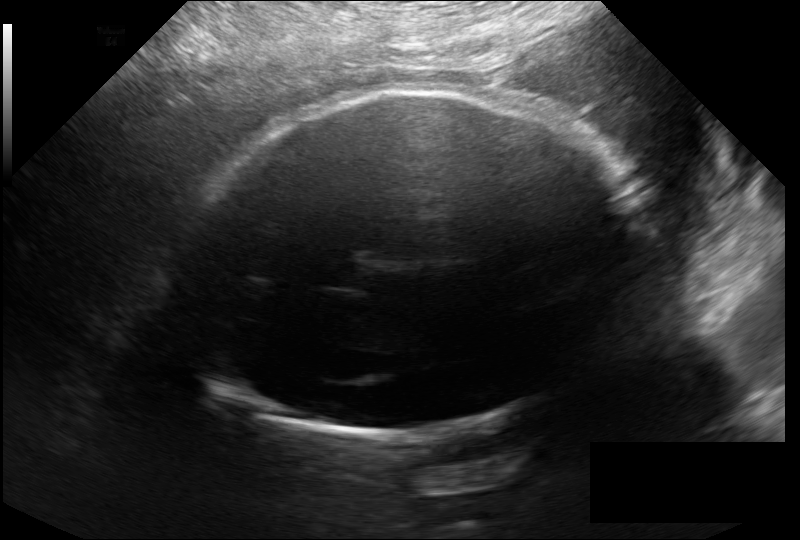
Estimate the fetal head circumference from this 2D ultrasound. Image width: 196.9 mm.

Head circumference: 320.0 mm.